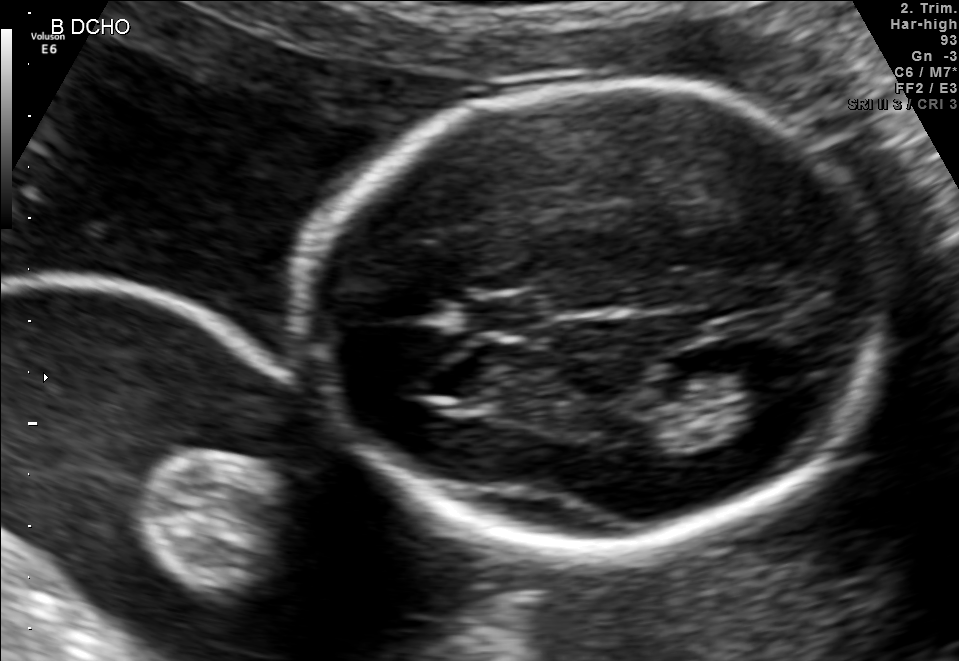
In this fetal brain, trans-thalamic plane, give the bounding box of the cavum septum pellucidum.

[464,293,545,335]